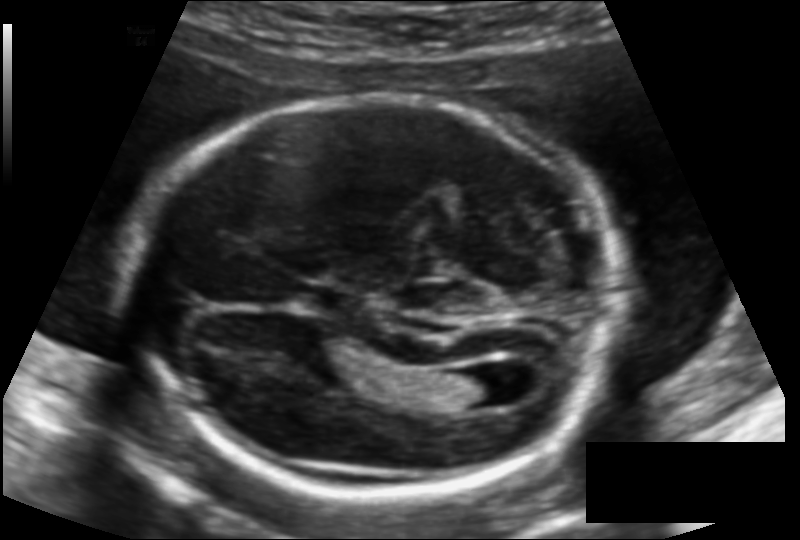
In this fetal head ultrasound, give the bounding box of the cavum septum pellucidum. Image width: 99.7 mm.

[299,281,359,320]